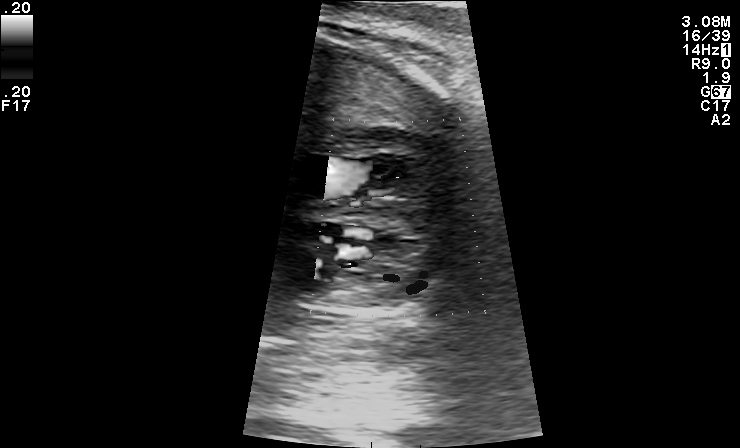
Which standard ultrasound plane is shown: fetal abdomen, fetal brain, fetal femur, fetal thorax, maternal cervix, or other? If it's fetal brain and one of the three standard brain planes (trans-thalamic, trans-cerebellum, trans-ventricular), name which.

Other